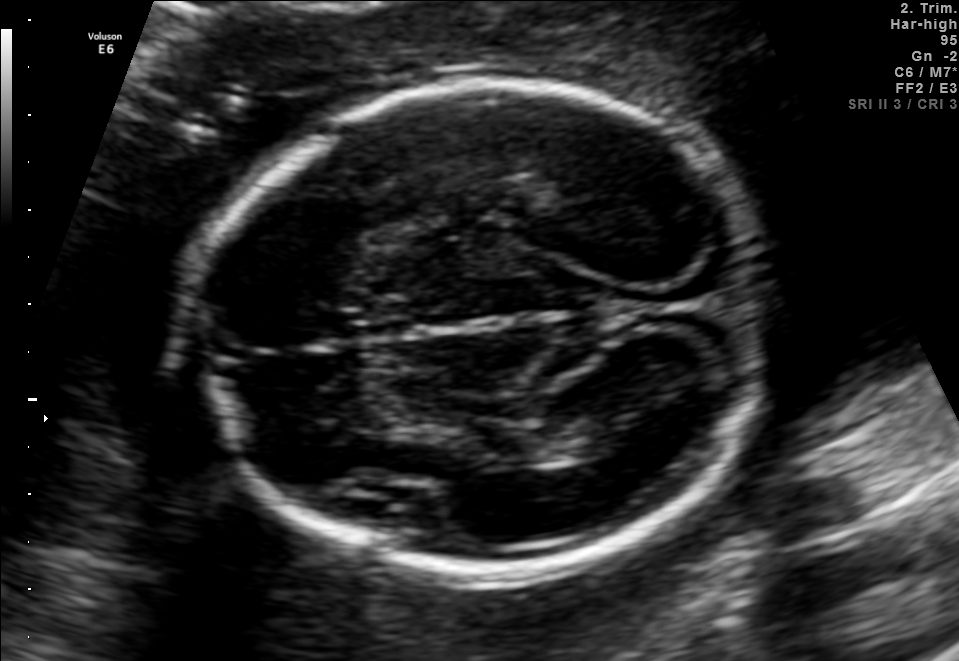
In this fetal brain, trans-thalamic plane, give the bounding box of the lateral ventricle.

[532,408,640,468]